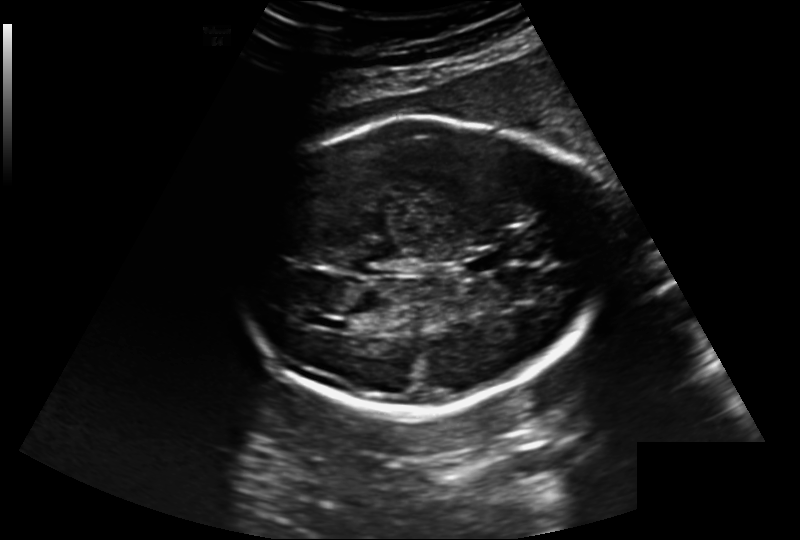
From this fetal ultrasound, estimate the head circumference (image width 175.6 mm).

Head circumference: 241.7 mm.